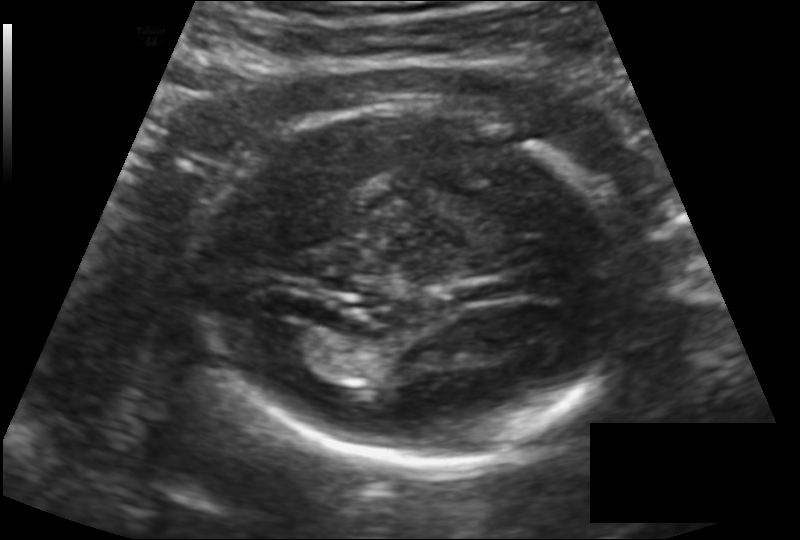
Fetal head ultrasound. Image width: 113.7 mm. Give [x1,y1,x2,y2] bounding boxes for each visible structure among: fetal head, CSP, LV.

Head: [206,107,627,469]
Lateral ventricle: [257,322,327,369]